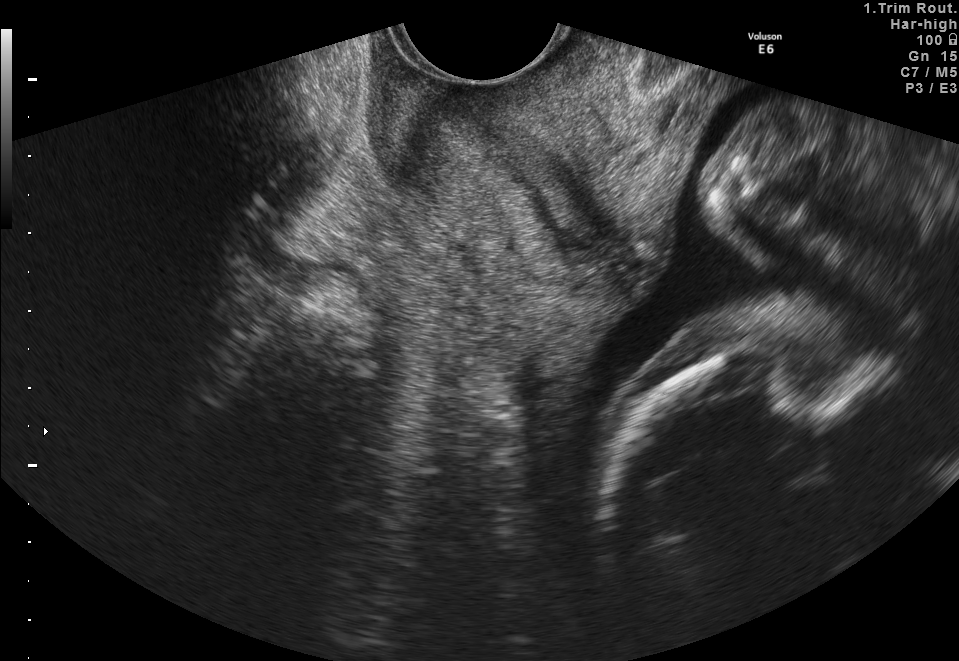
Classify this ultrasound image as one of these — fetal abdomen, fetal brain, fetal femur, fetal thorax, maternal cervix, or other. If it's fetal brain and one of the three standard brain planes (trans-thalamic, trans-cerebellum, trans-ventricular), name which.

Maternal cervix